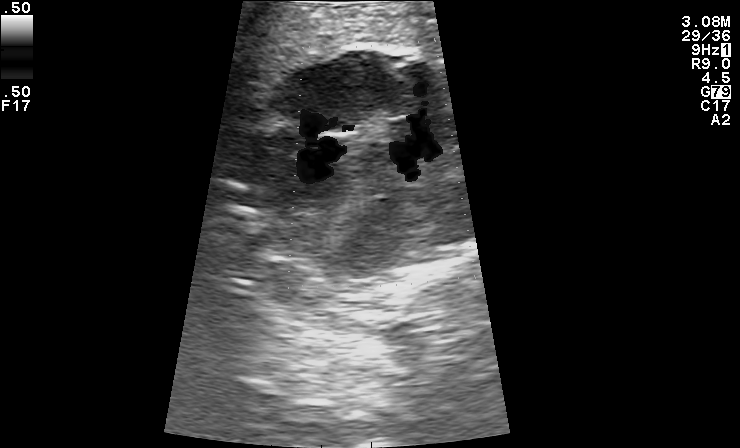
Identify the standard plane in this ultrasound image: fetal abdomen, fetal brain, fetal femur, fetal thorax, maternal cervix, or other. If it's fetal brain and one of the three standard brain planes (trans-thalamic, trans-cerebellum, trans-ventricular), name which.

Other